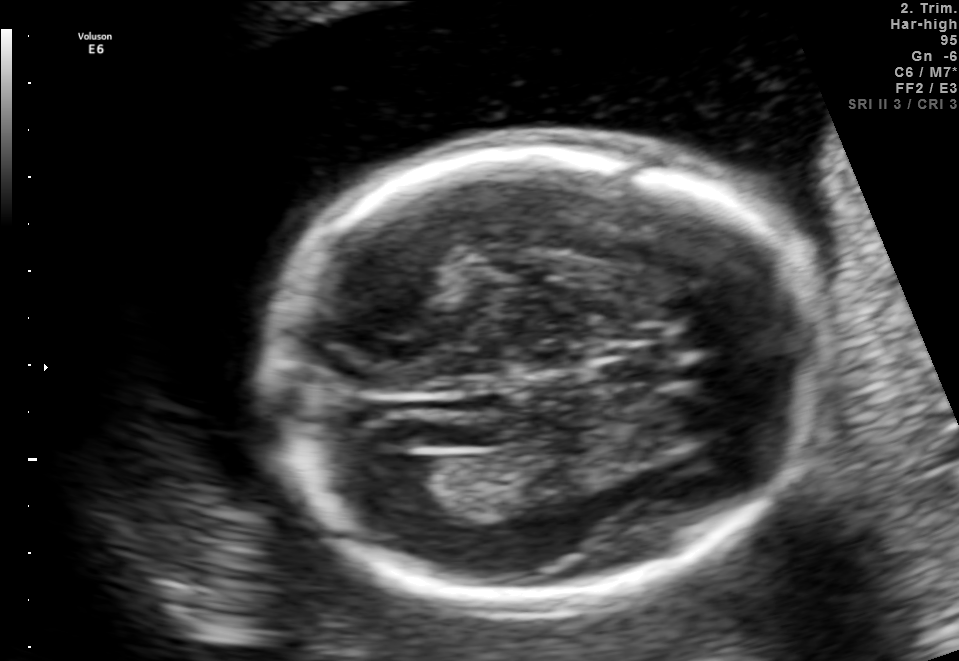
Fetal brain, trans-ventricular plane. Locate the fetal head.

Head: [257,125,834,622]